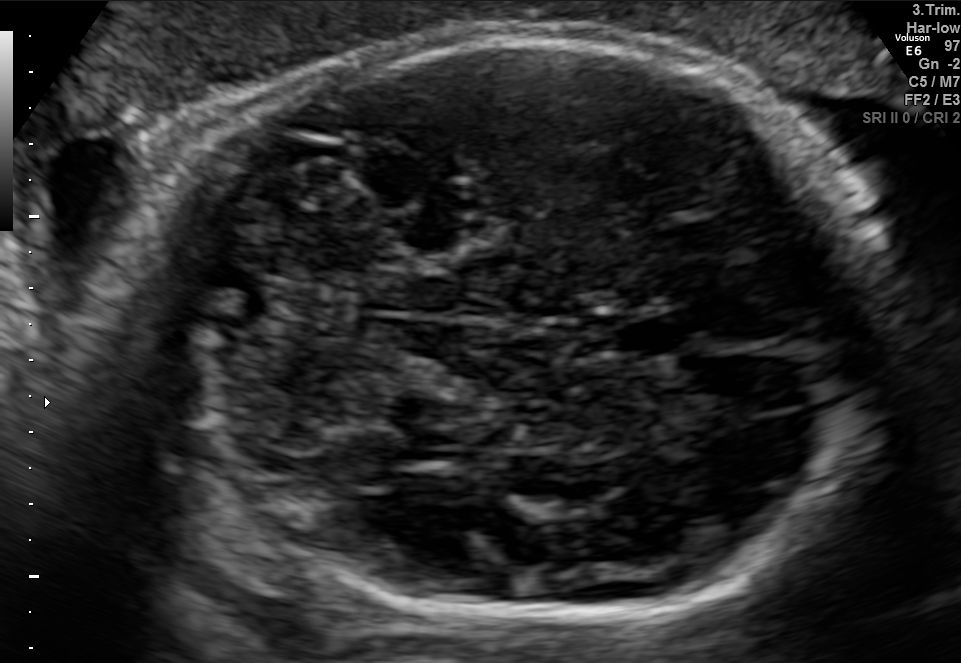
Fetal brain, trans-cerebellum plane. Give [x1,y1,x2,y2] bounding boxes for each visible structure among: fetal head, CSP, LV.

Head: [124,35,899,626]
CSP: [604,303,701,370]